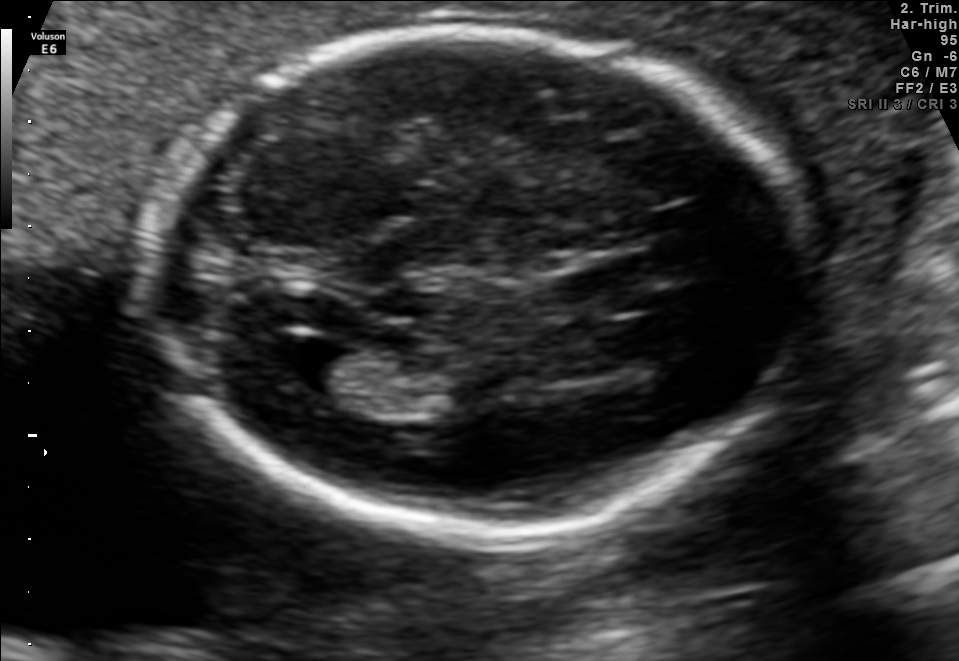
Fetal brain, trans-ventricular plane. Locate the cavum septum pellucidum.

CSP: [520,258,618,320]